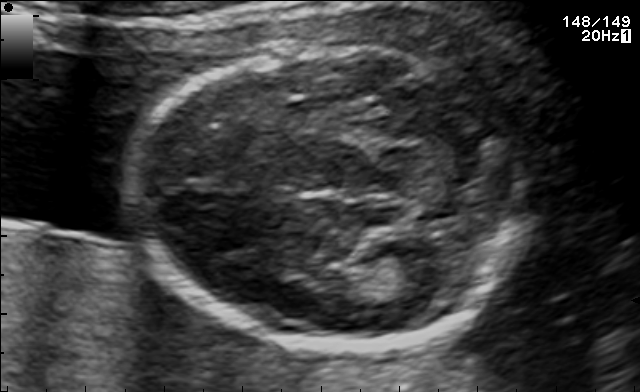
Fetal brain, trans-thalamic plane. Where is the fetal head?

Head bounding box: [133,47,521,347]